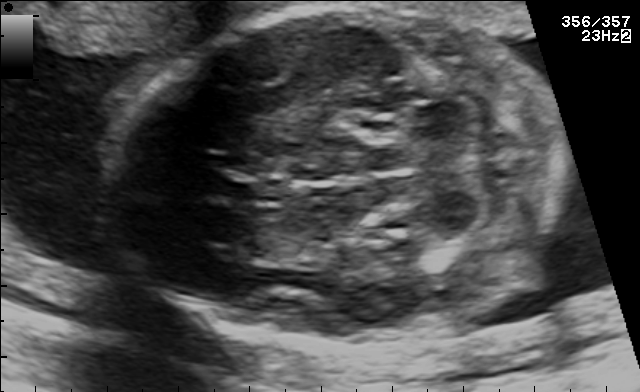
In this fetal brain, trans-cerebellum plane, give the bounding box of the cavum septum pellucidum.

[227,176,282,206]